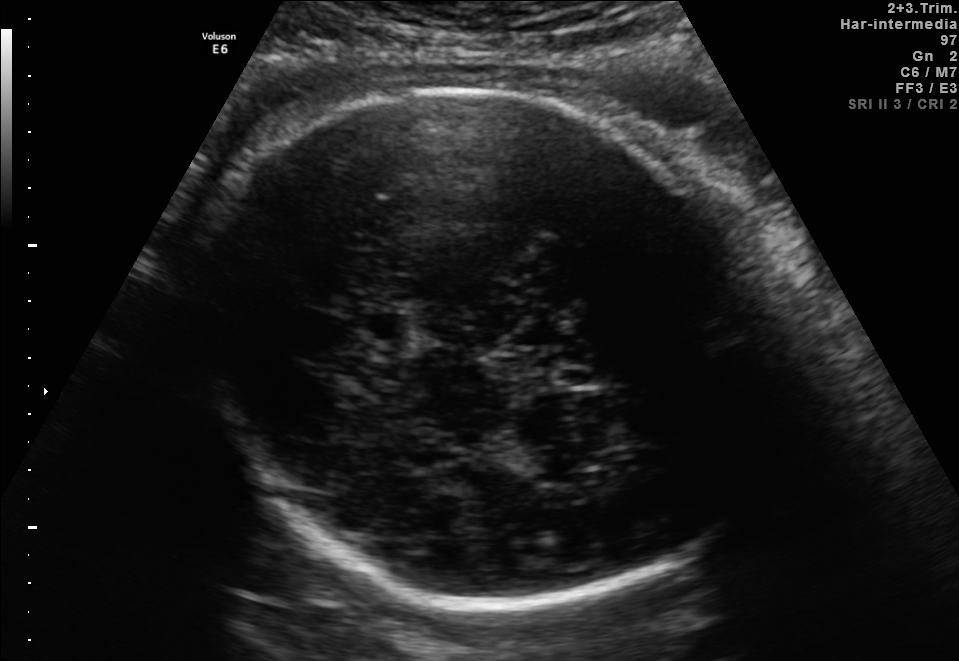
Fetal brain, trans-thalamic plane. Locate the fetal head and, if visible, the cavum septum pellucidum (CSP) and lateral ventricle (LV). Give bounding boxes as [x1,y1,x2,y2].

Head: [195,91,766,608]
CSP: [349,303,411,348]